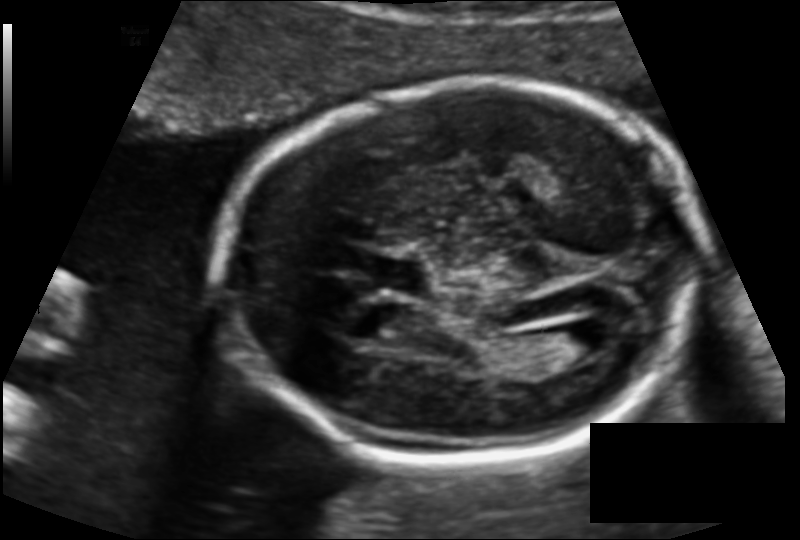
Fetal head ultrasound. Image width: 99.5 mm. Where is the fetal head?

Head bounding box: [219,86,700,462]